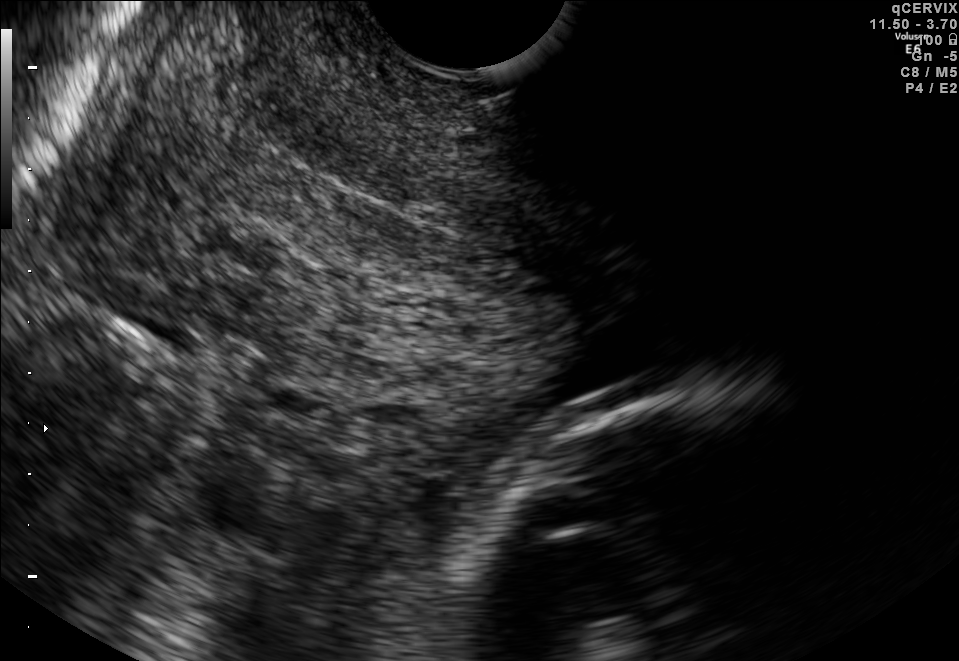
Which standard ultrasound plane is shown: fetal abdomen, fetal brain, fetal femur, fetal thorax, maternal cervix, or other? If it's fetal brain and one of the three standard brain planes (trans-thalamic, trans-cerebellum, trans-ventricular), name which.

Maternal cervix